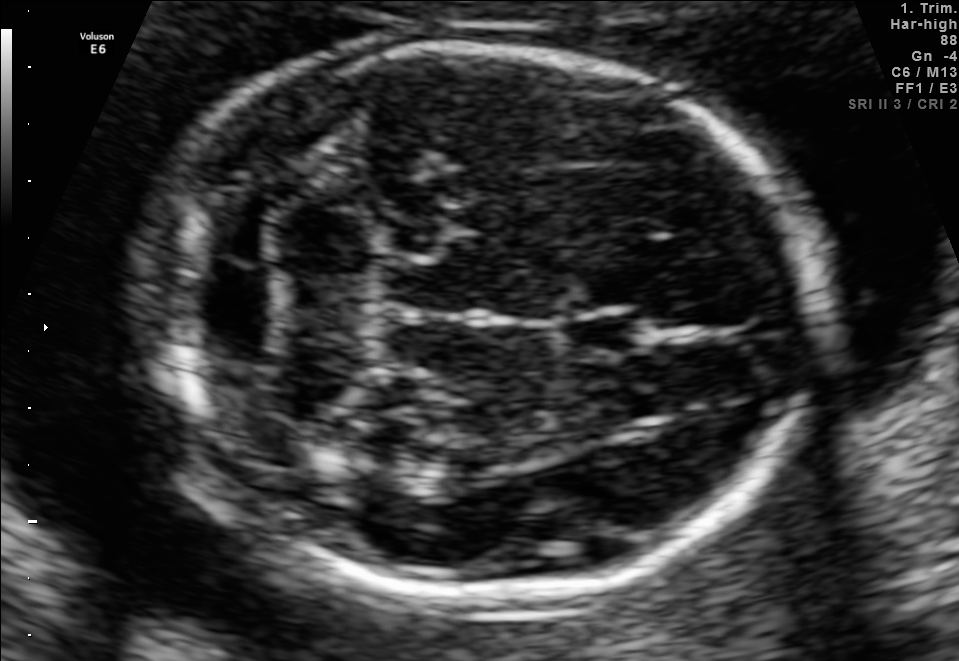
In this fetal brain, trans-cerebellum plane, give the bounding box of the fetal head.

[138,48,821,597]